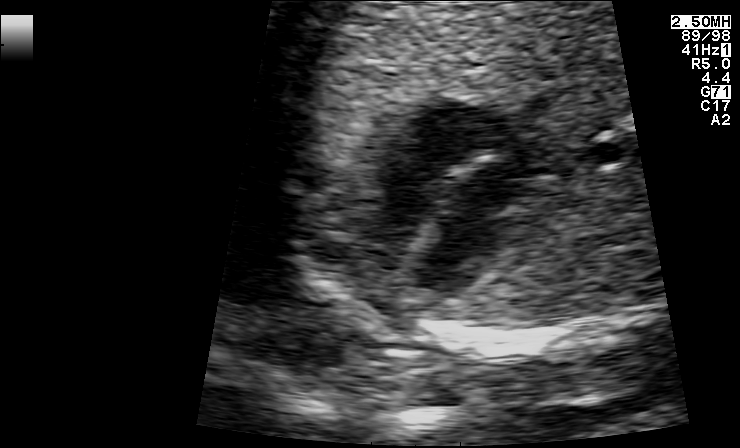
Classify this ultrasound image as one of these — fetal abdomen, fetal brain, fetal femur, fetal thorax, maternal cervix, or other. If it's fetal brain and one of the three standard brain planes (trans-thalamic, trans-cerebellum, trans-ventricular), name which.

Fetal thorax